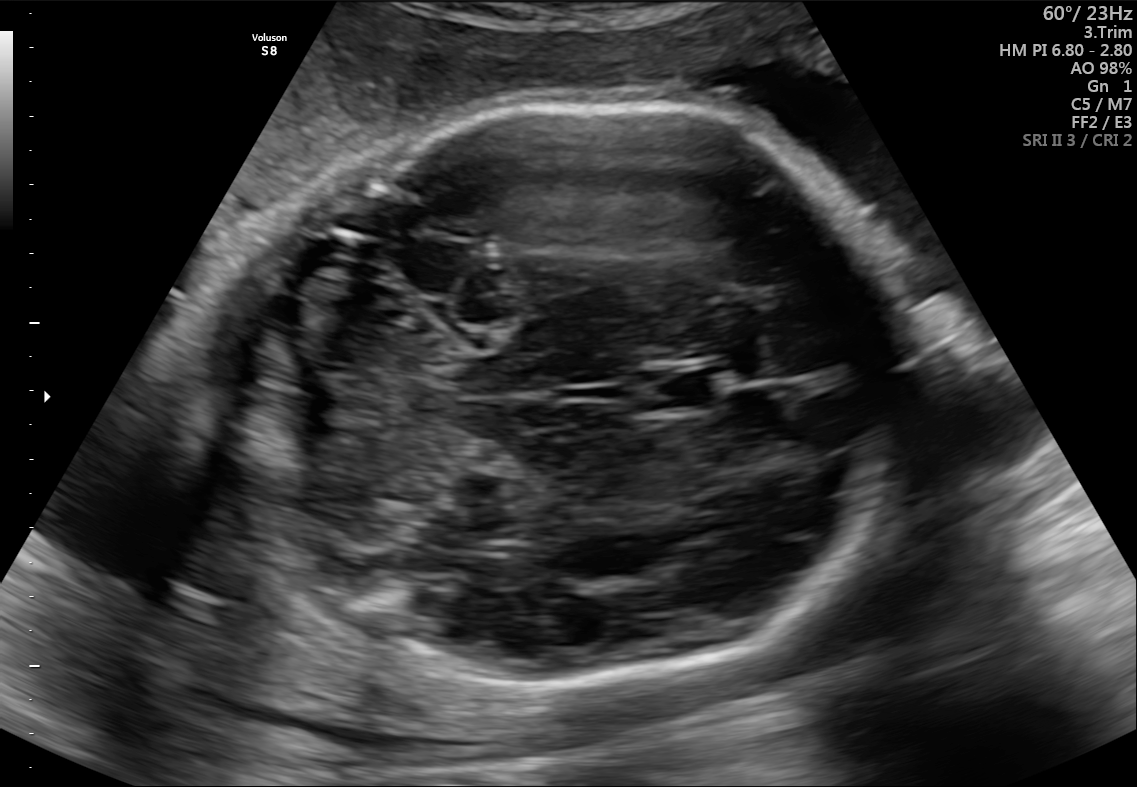
Identify the standard plane in this ultrasound image: fetal abdomen, fetal brain, fetal femur, fetal thorax, maternal cervix, or other. If it's fetal brain and one of the three standard brain planes (trans-thalamic, trans-cerebellum, trans-ventricular), name which.

Fetal brain (trans-cerebellum plane)